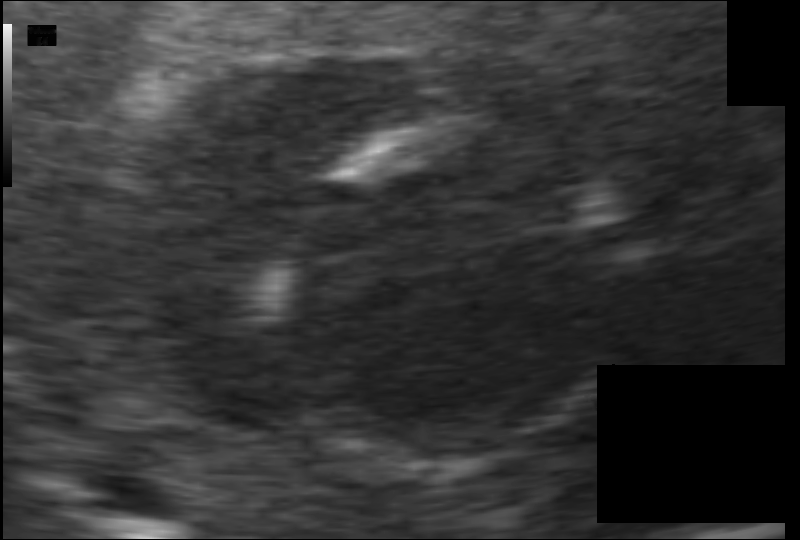
Measure the fetal head circumference shown in this ultrasound image. Image width: 55.7 mm.

Head circumference: 80.8 mm.